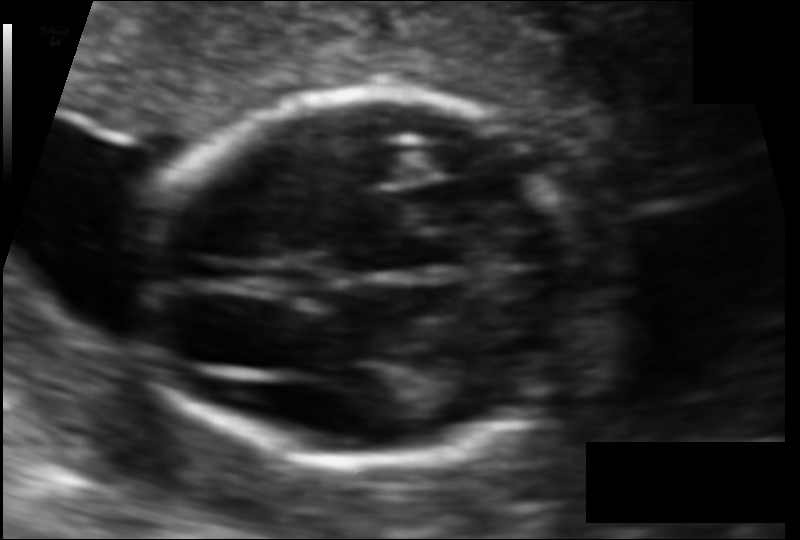
In this fetal head ultrasound, give the bounding box of the fetal head. Image width: 70.1 mm.

[145,92,583,464]